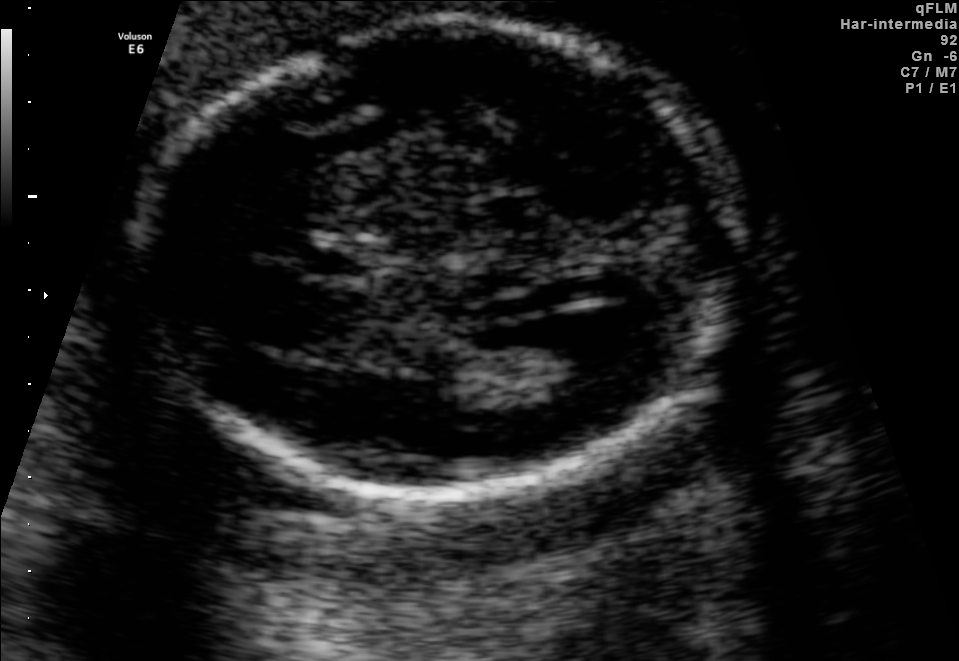
In this fetal brain, trans-ventricular plane, give the bounding box of the fetal head.

[130,7,745,498]